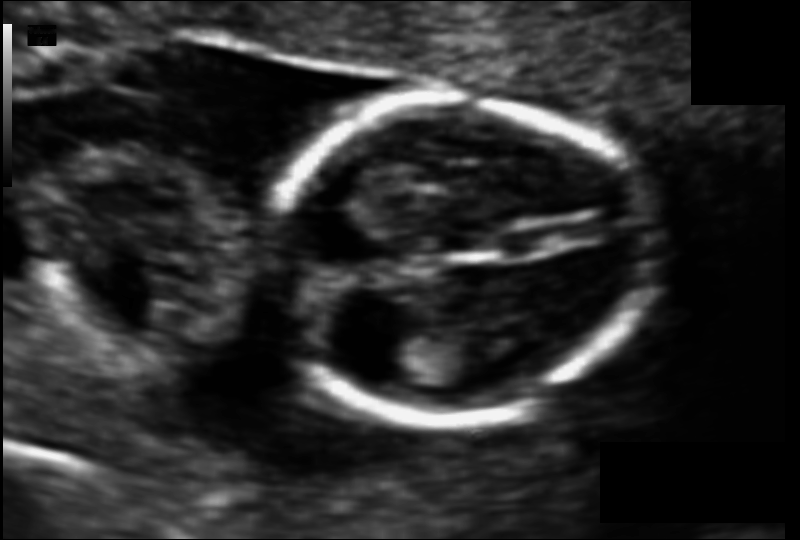
What is the fetal head circumference? Image width is 66.6 mm.

95.3 mm